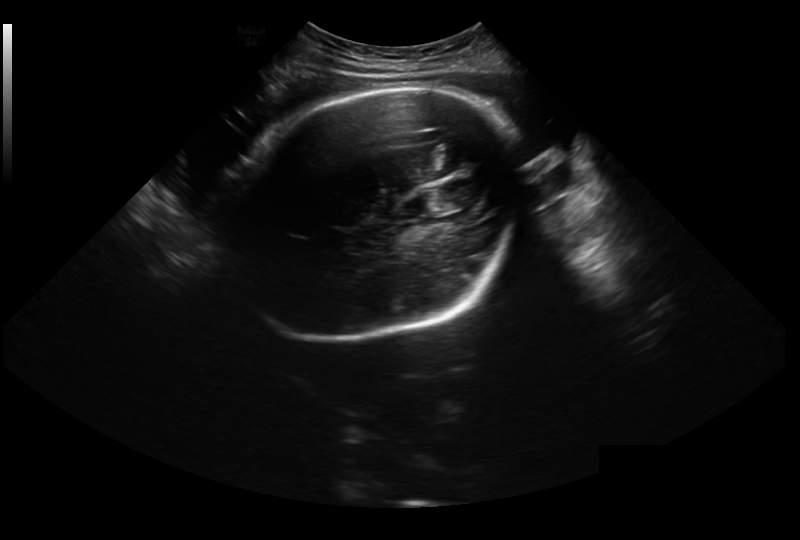
Fetal head ultrasound. Image width: 260.9 mm. Locate the fetal head.

Head: [220,85,523,342]